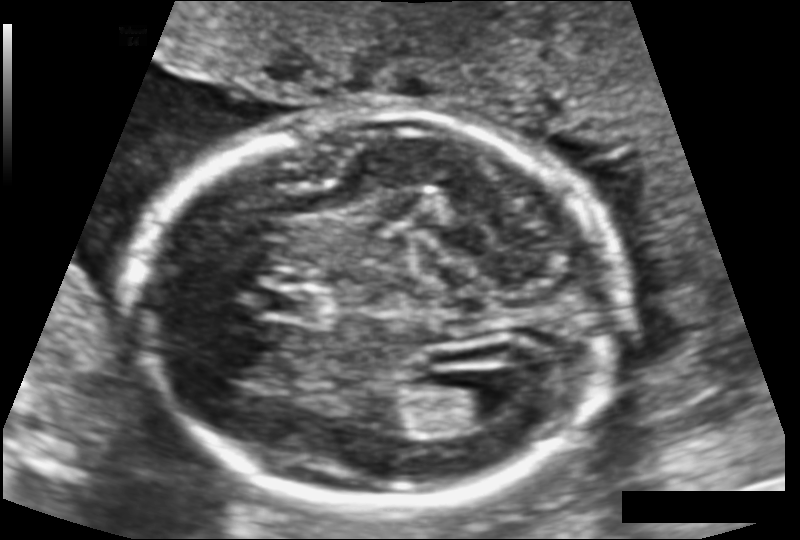
In this fetal head ultrasound, give bounding boxes for the head outline, cavum septum pellucidum (CSP), and lateral ventricle (LV), where visible. Image width: 99.5 mm.

Head: [136,112,622,511]
CSP: [261,287,316,320]
Lateral ventricle: [438,383,519,434]